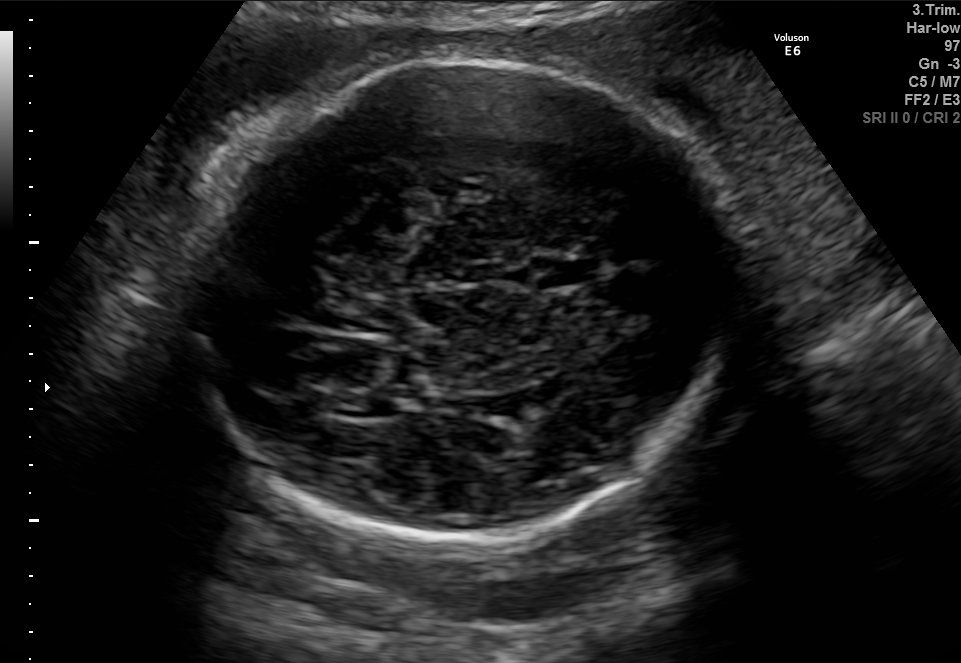
Fetal brain, trans-thalamic plane. Locate the fetal head and, if visible, the cavum septum pellucidum (CSP) and lateral ventricle (LV). Give bounding boxes as [x1,y1,x2,y2].

Head: [181,57,746,548]
CSP: [538,257,597,289]
Lateral ventricle: [334,396,393,419]